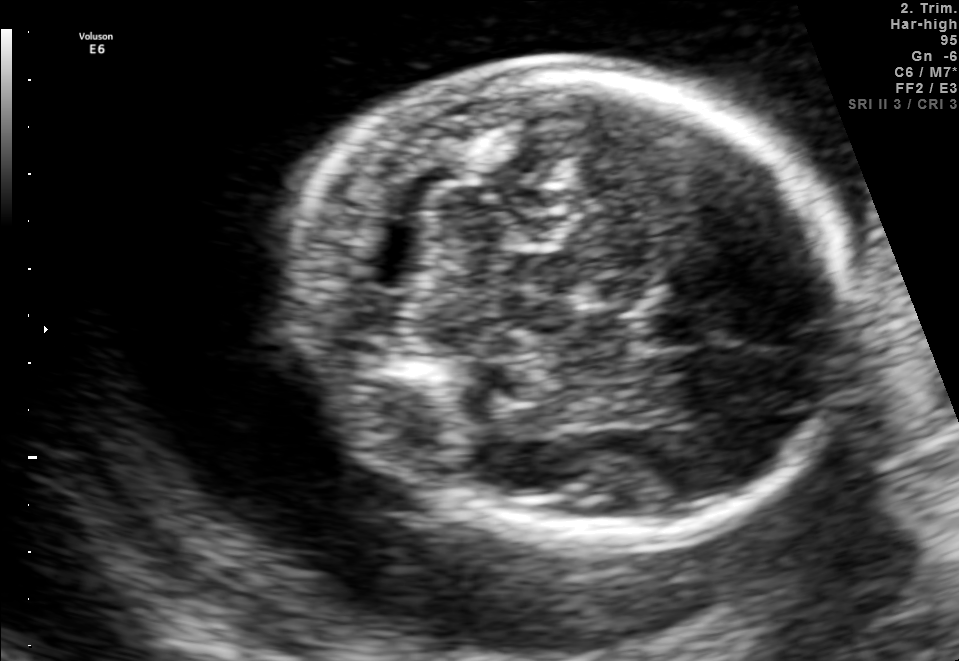
Identify the standard plane in this ultrasound image: fetal abdomen, fetal brain, fetal femur, fetal thorax, maternal cervix, or other. If it's fetal brain and one of the three standard brain planes (trans-thalamic, trans-cerebellum, trans-ventricular), name which.

Fetal brain (trans-cerebellum plane)